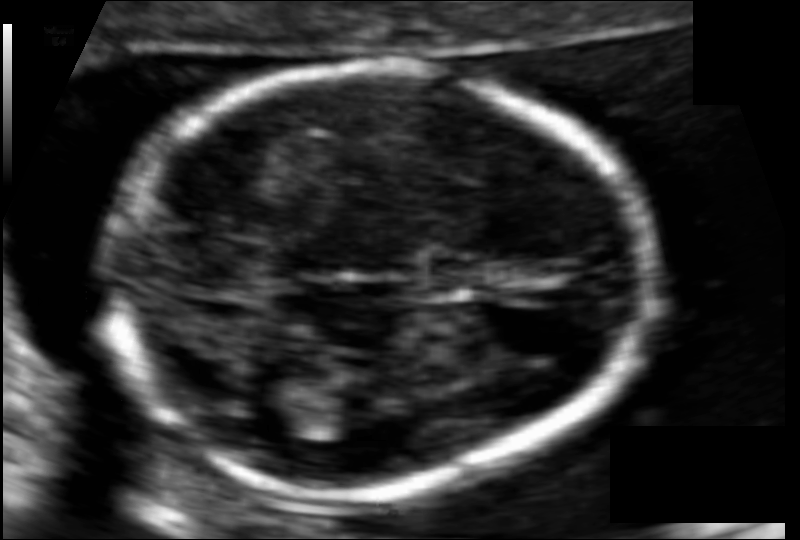
Estimate the fetal head circumference from this 2D ultrasound. Image width: 67.6 mm.

Head circumference: 137.3 mm.